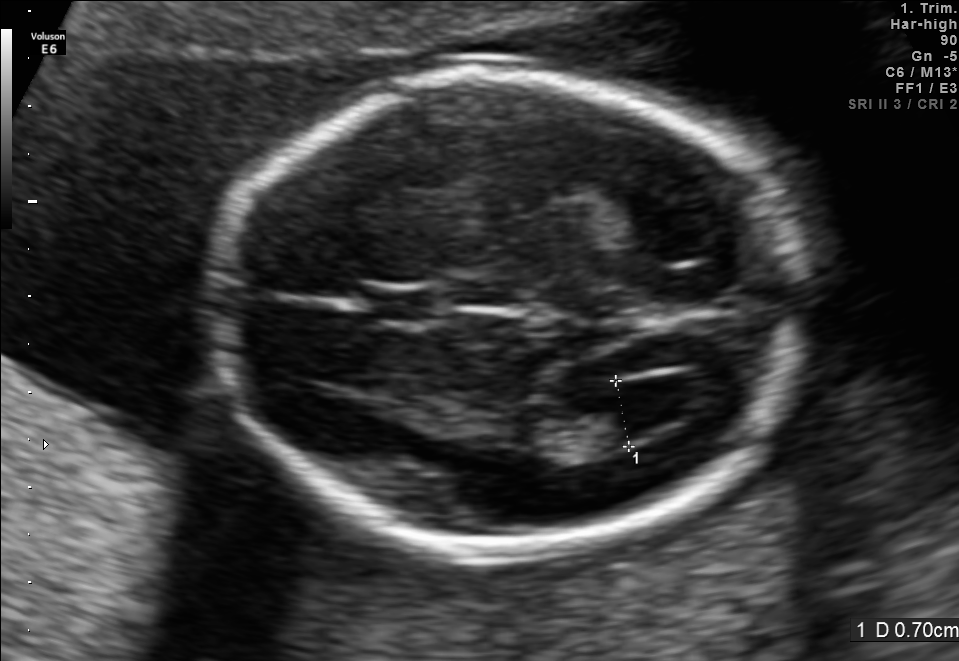
In this fetal brain, trans-ventricular plane, give the bounding box of the cavum septum pellucidum.

[367,289,434,320]